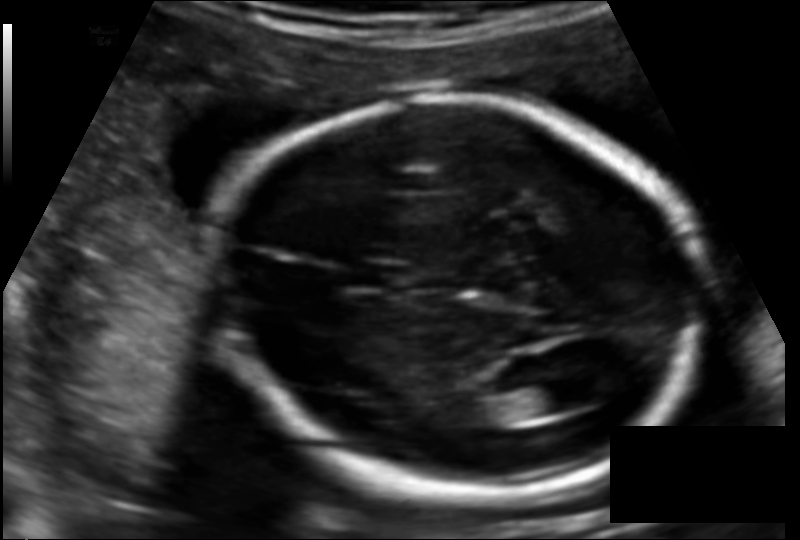
Fetal head ultrasound. Image width: 99.4 mm. Where is the fetal head?

Head bounding box: [214,97,705,495]